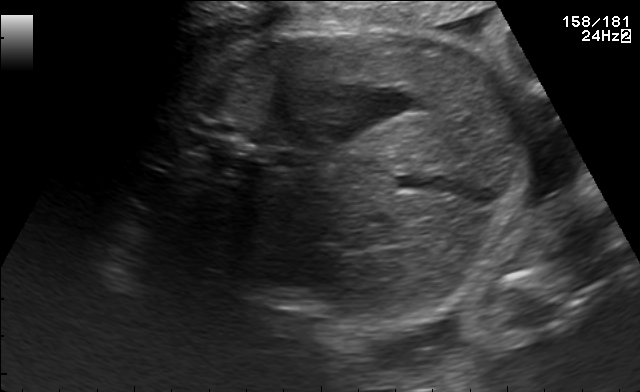
This is a 2D ultrasound frame. Does it show fetal abdomen, fetal brain, fetal femur, fetal thorax, maternal cervix, or other? If it's fetal brain and one of the three standard brain planes (trans-thalamic, trans-cerebellum, trans-ventricular), name which.

Fetal abdomen